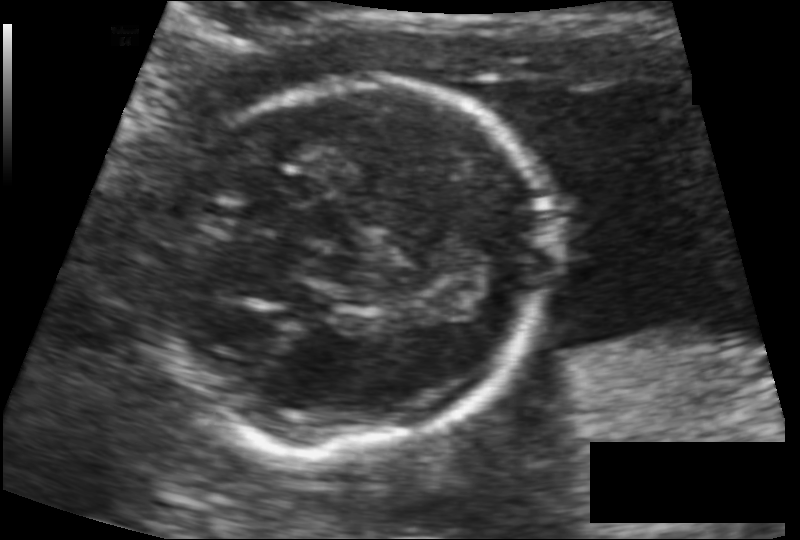
Estimate the fetal head circumference from this 2D ultrasound. Image width: 79.7 mm.

Head circumference: 123.2 mm.